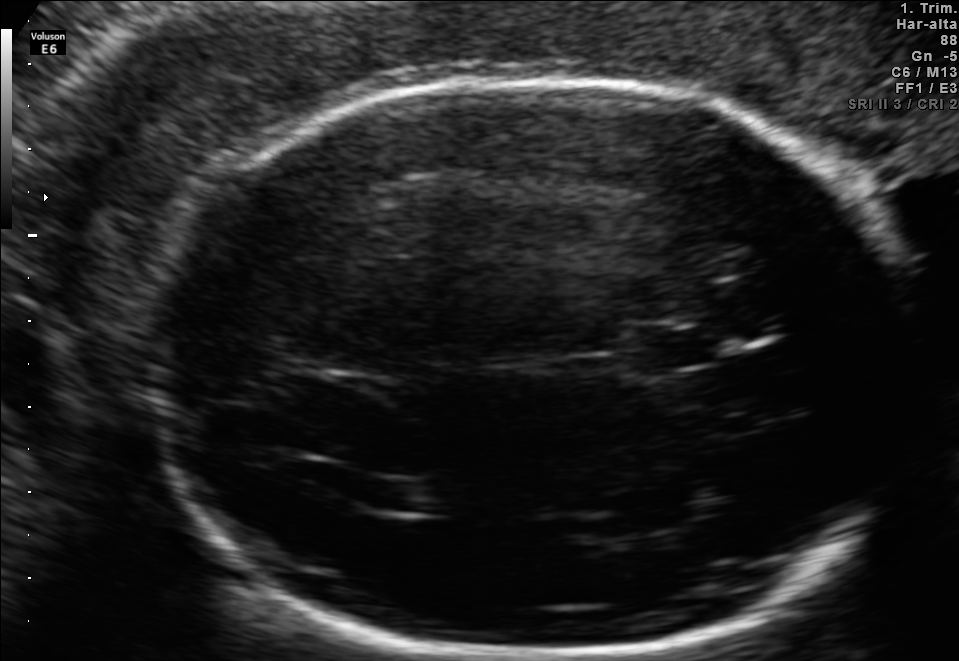
Fetal brain, trans-thalamic plane. Locate the cavum septum pellucidum.

CSP: [633,325,722,373]